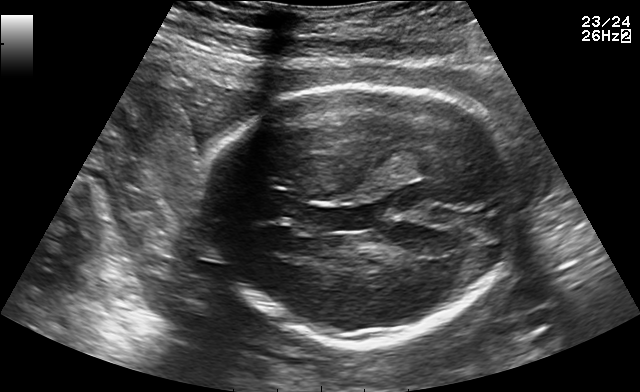
In this fetal brain, trans-thalamic plane, give bounding boxes for the head outline, cavum septum pellucidum (CSP), and lateral ventricle (LV), where visible.

Head: [198,85,521,350]